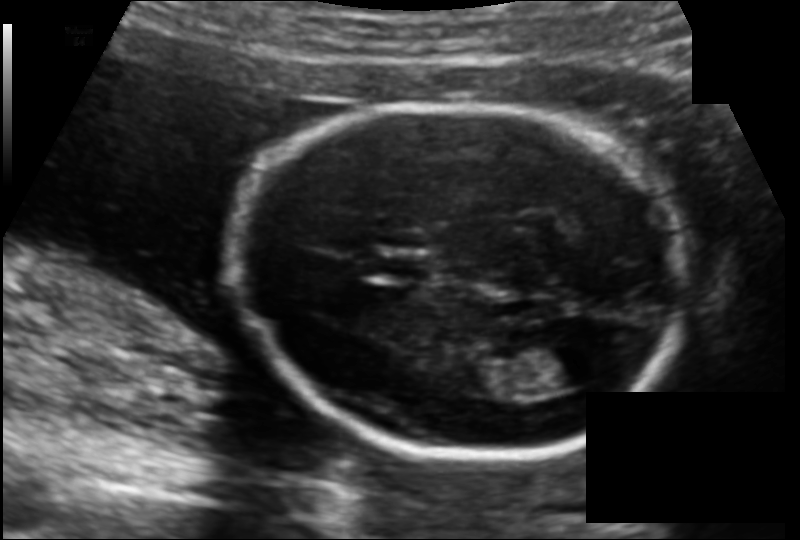
Fetal head ultrasound. Image width: 100.4 mm. Where is the lateral ventricle?

Lateral ventricle bounding box: [539,339,606,393]